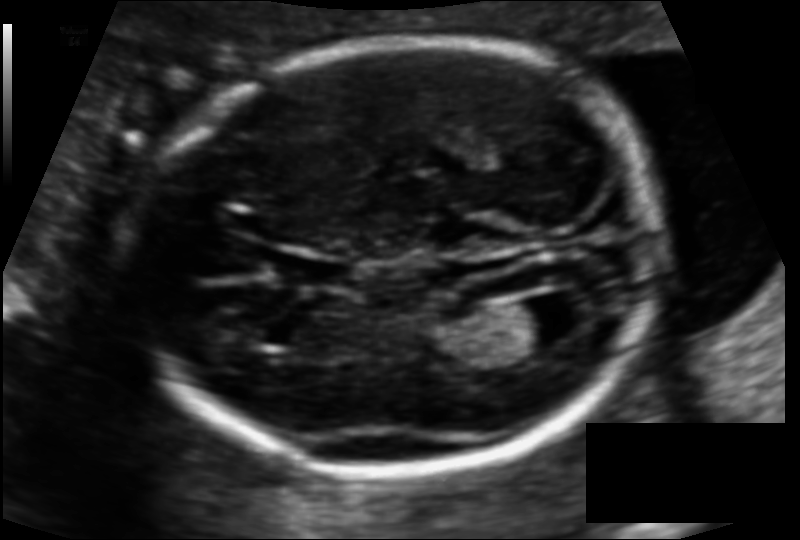
Fetal head ultrasound. Image width: 88.1 mm. Where is the fetal head?

Head bounding box: [138,40,662,471]